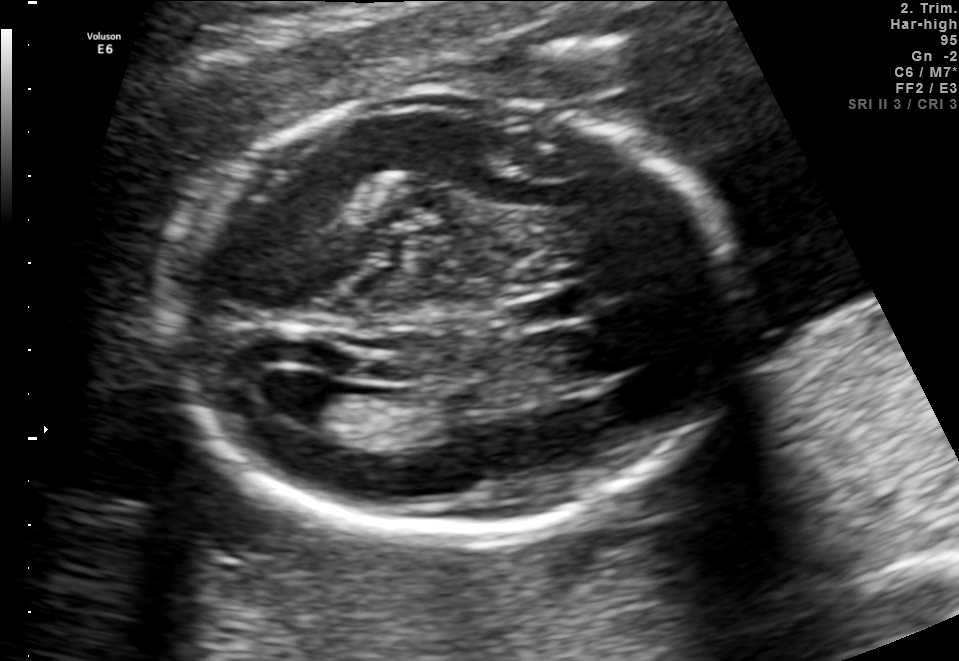
Classify this ultrasound image as one of these — fetal abdomen, fetal brain, fetal femur, fetal thorax, maternal cervix, or other. If it's fetal brain and one of the three standard brain planes (trans-thalamic, trans-cerebellum, trans-ventricular), name which.

Fetal brain (trans-ventricular plane)